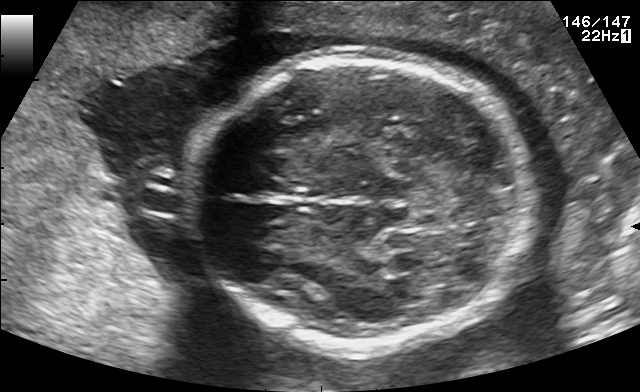
Identify the standard plane in this ultrasound image: fetal abdomen, fetal brain, fetal femur, fetal thorax, maternal cervix, or other. If it's fetal brain and one of the three standard brain planes (trans-thalamic, trans-cerebellum, trans-ventricular), name which.

Fetal brain (trans-thalamic plane)